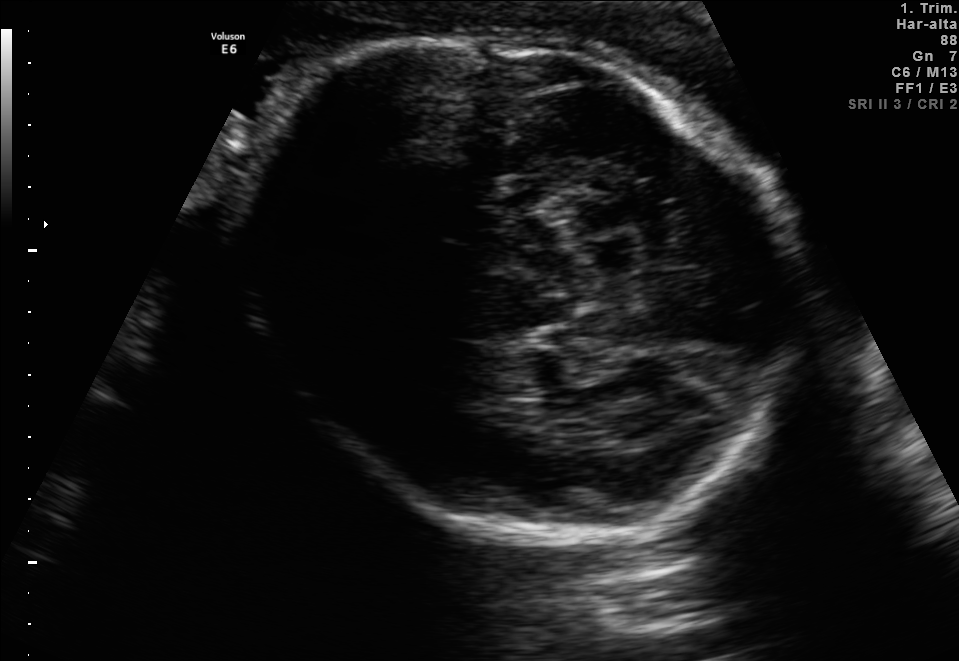
Fetal brain, trans-thalamic plane. Locate the fetal head.

Head: [240,30,795,529]